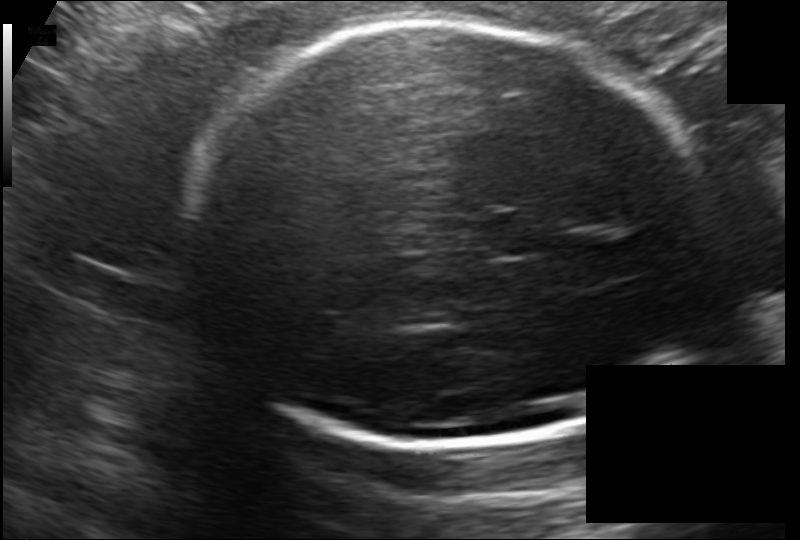
Fetal head ultrasound. Image width: 137.9 mm. Locate the fetal head and, if visible, the cavum septum pellucidum (CSP) and lateral ventricle (LV). Give bounding boxes as [x1,y1,x2,y2].

Head: [189,21,705,445]